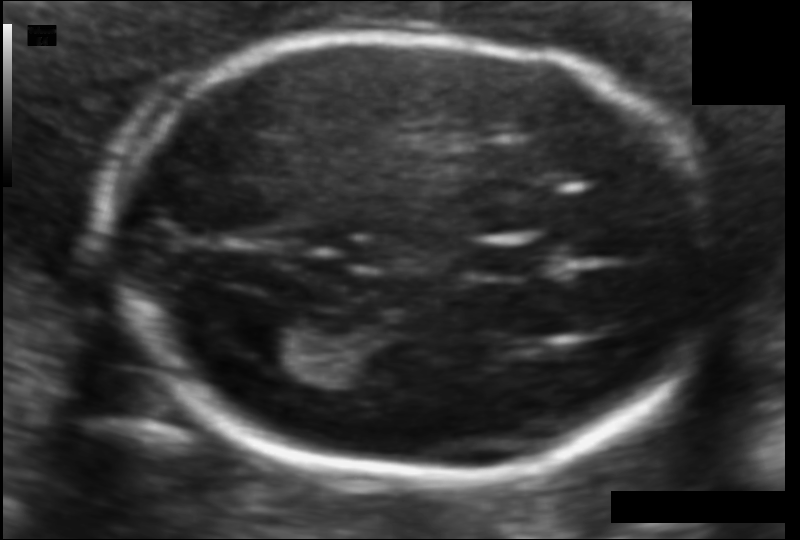
From this fetal ultrasound, estimate the head circumference (image width 75.5 mm).

Head circumference: 163.1 mm.